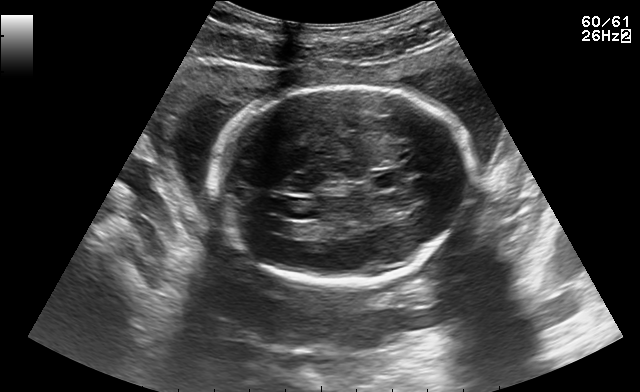
Fetal brain, trans-ventricular plane. Locate the lateral ventricle.

Lateral ventricle: [263,217,290,234]